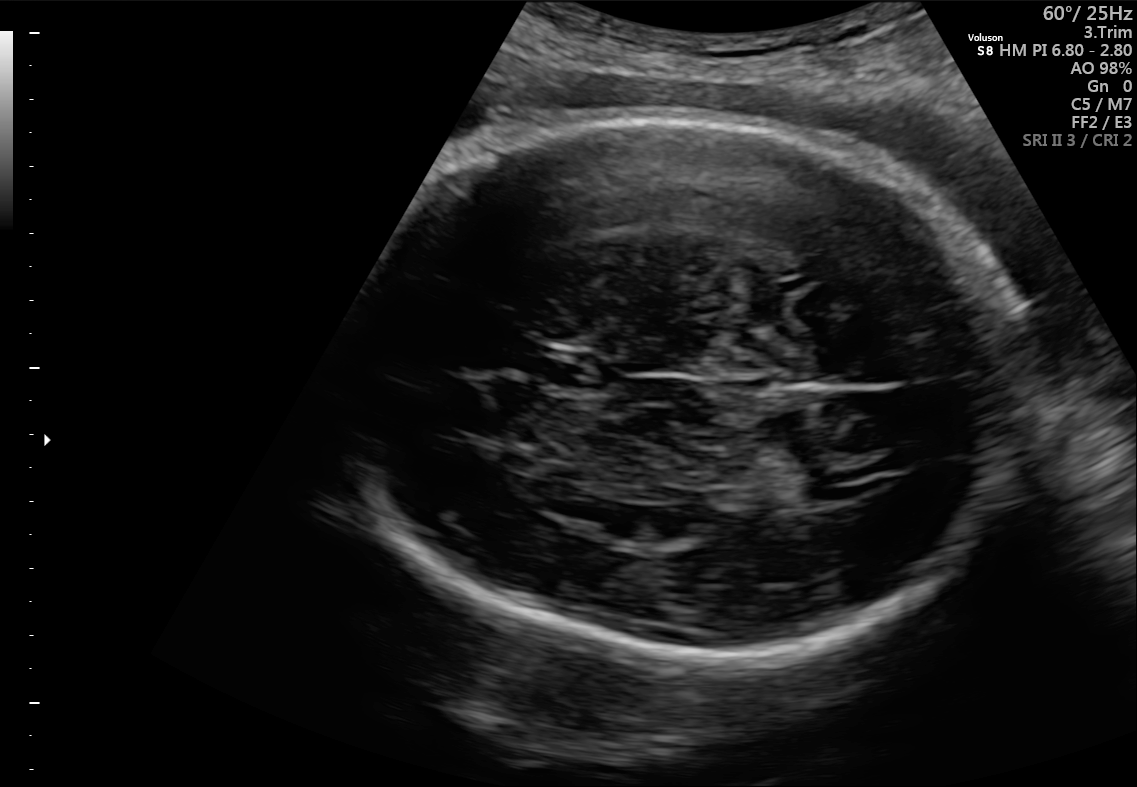
Fetal brain, trans-thalamic plane. Locate the fetal head.

Head: [340,117,1029,663]